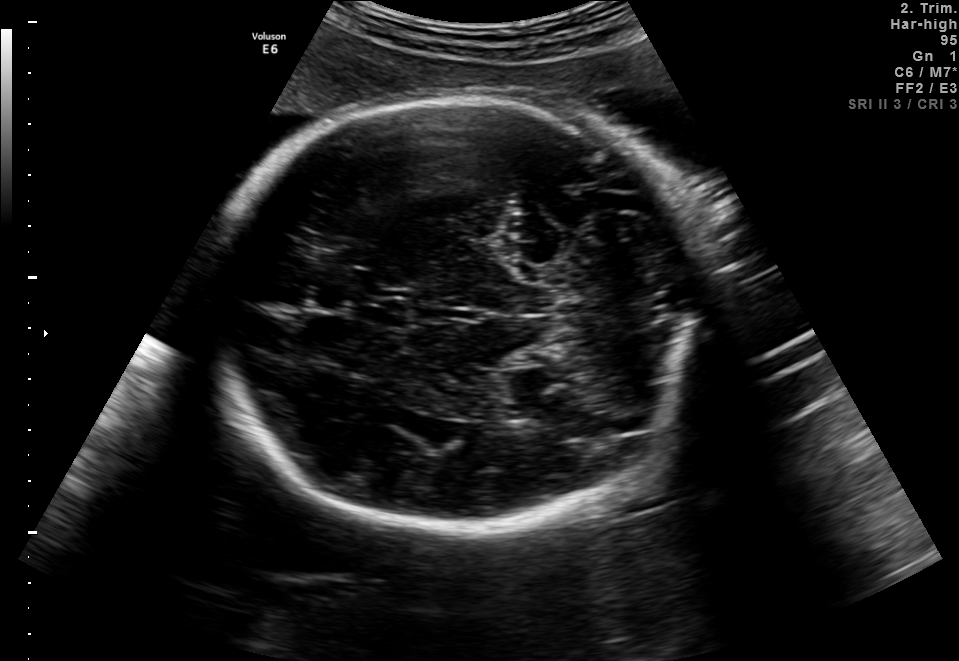
Which standard ultrasound plane is shown: fetal abdomen, fetal brain, fetal femur, fetal thorax, maternal cervix, or other? If it's fetal brain and one of the three standard brain planes (trans-thalamic, trans-cerebellum, trans-ventricular), name which.

Fetal brain (trans-thalamic plane)